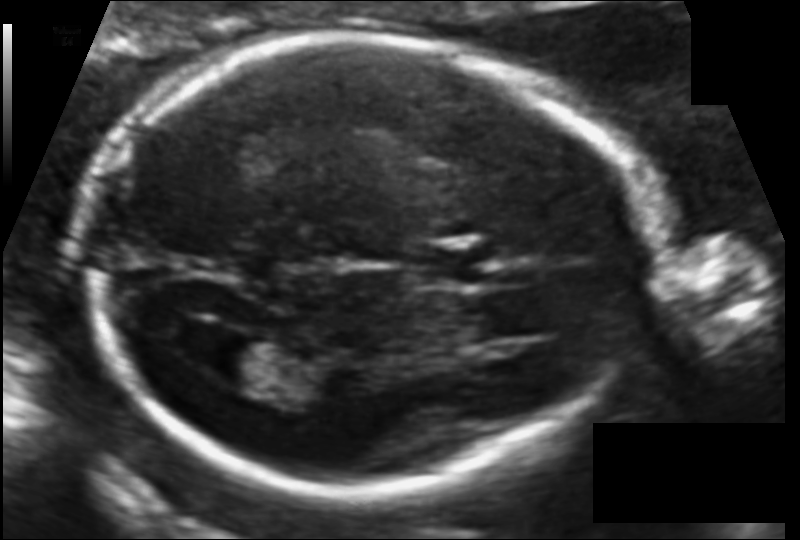
From this fetal ultrasound, estimate the head circumference (image width 87.0 mm).

Head circumference: 179.0 mm.